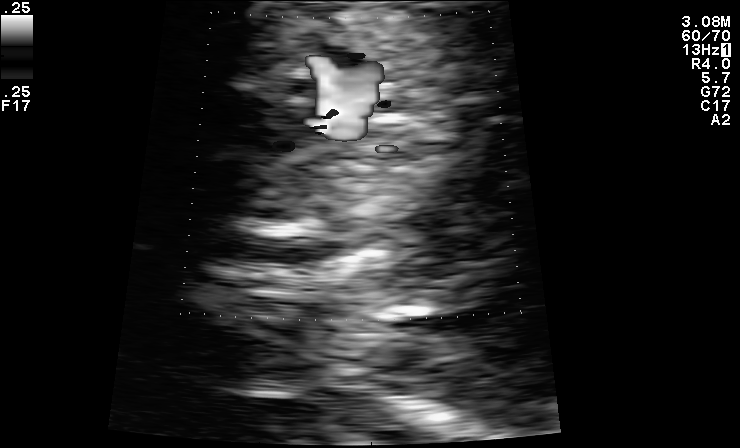
This is a 2D ultrasound frame. Does it show fetal abdomen, fetal brain, fetal femur, fetal thorax, maternal cervix, or other? If it's fetal brain and one of the three standard brain planes (trans-thalamic, trans-cerebellum, trans-ventricular), name which.

Other